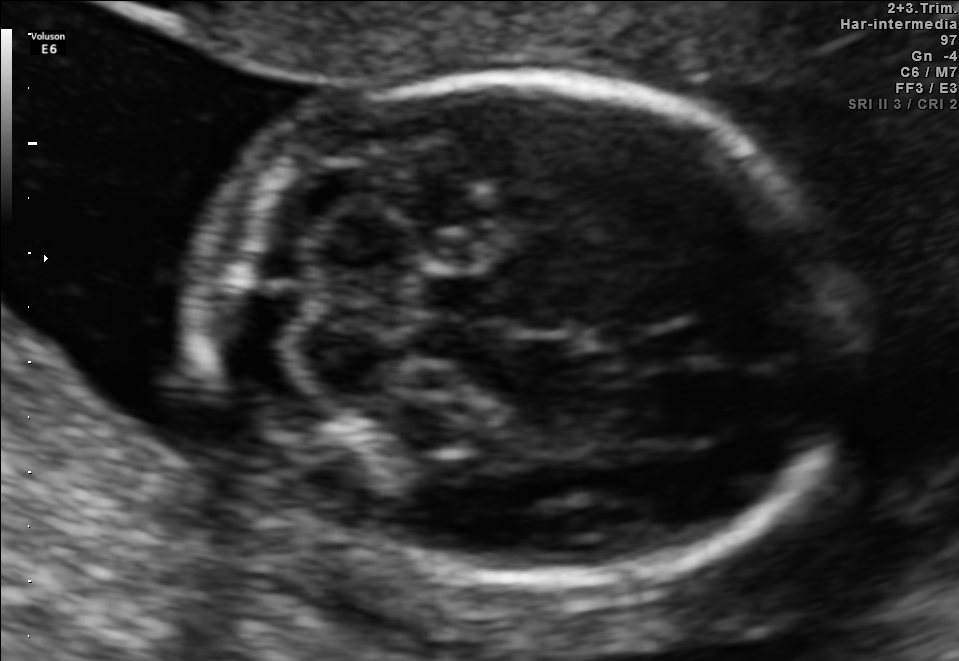
Fetal brain, trans-cerebellum plane. Locate the fetal head and, if visible, the cavum septum pellucidum (CSP) and lateral ventricle (LV). Give bounding boxes as [x1,y1,x2,y2].

Head: [193,78,852,581]